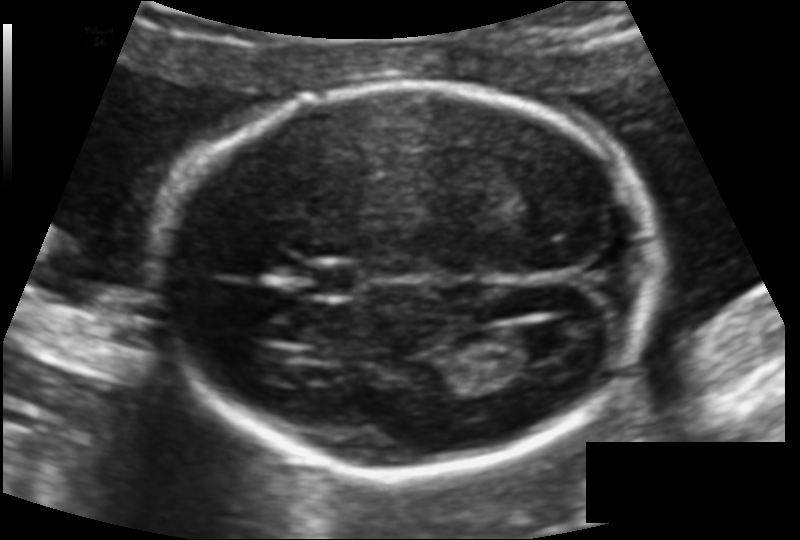
In this fetal head ultrasound, give bounding boxes for the head outline, cavum septum pellucidum (CSP), and lateral ventricle (LV), where visible. Image width: 93.9 mm.

Head: [162,83,653,472]
CSP: [303,264,361,299]
Lateral ventricle: [495,321,566,368]